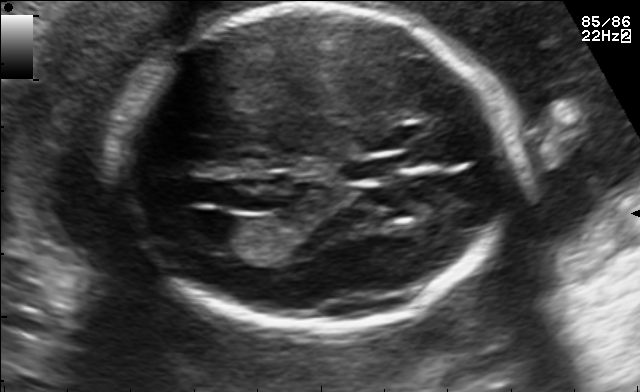
Fetal brain, trans-ventricular plane. Locate the fetal head and, if visible, the cavum septum pellucidum (CSP) and lateral ventricle (LV). Give bounding boxes as [x1,y1,x2,y2].

Head: [118,2,518,337]
CSP: [338,149,420,186]
Lateral ventricle: [169,206,251,256]